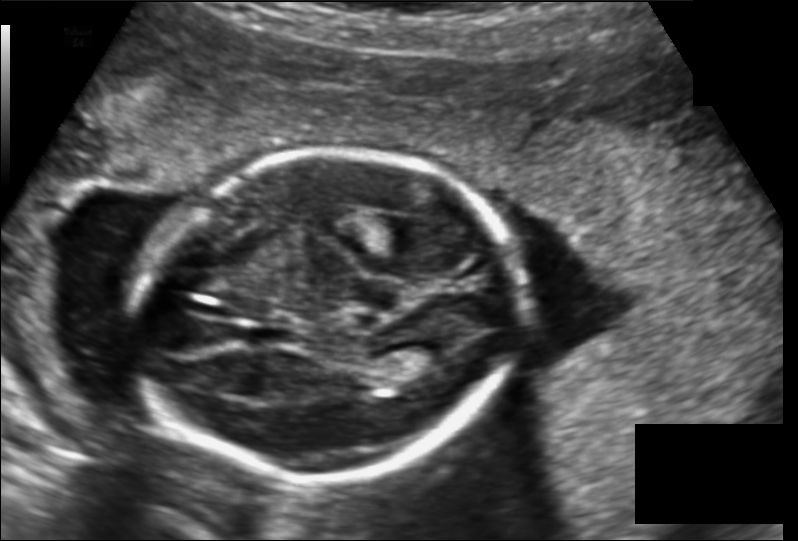
In this fetal head ultrasound, give bounding boxes for the head outline, cavum septum pellucidum (CSP), and lateral ventricle (LV), where visible. Image width: 118.8 mm.

Head: [134,151,524,480]
CSP: [250,324,294,346]
Lateral ventricle: [398,331,462,377]